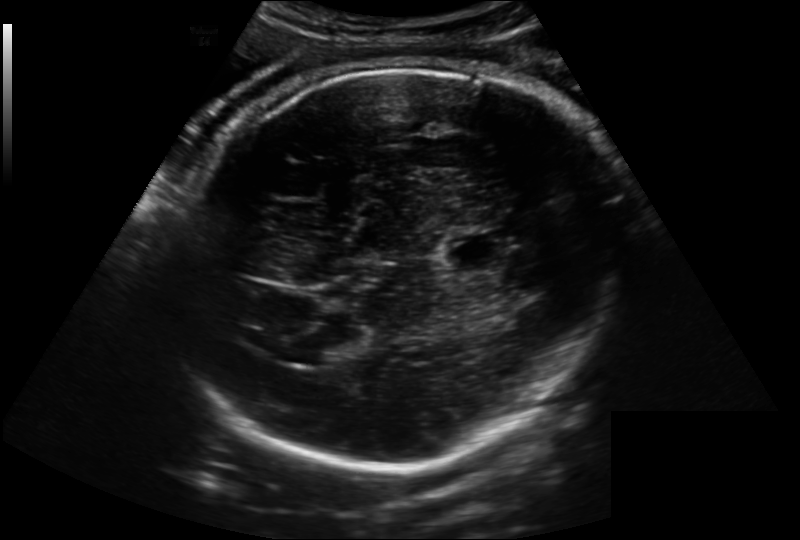
In this fetal head ultrasound, give bounding boxes for the head outline, cavum septum pellucidum (CSP), and lateral ventricle (LV), where visible. Image width: 177.3 mm.

Head: [171,63,626,467]
CSP: [441,226,518,280]
Lateral ventricle: [295,334,348,367]